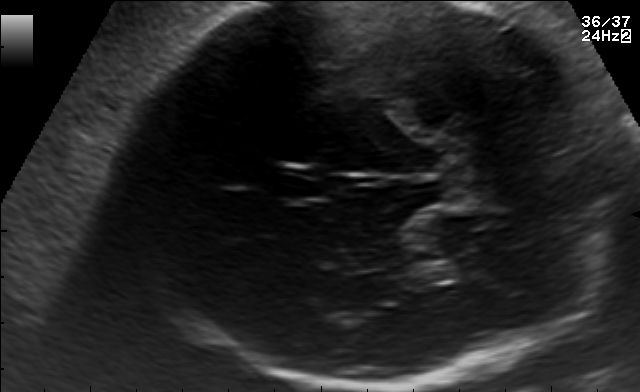
Fetal brain, trans-thalamic plane. Locate the fetal head.

Head: [115,2,624,390]